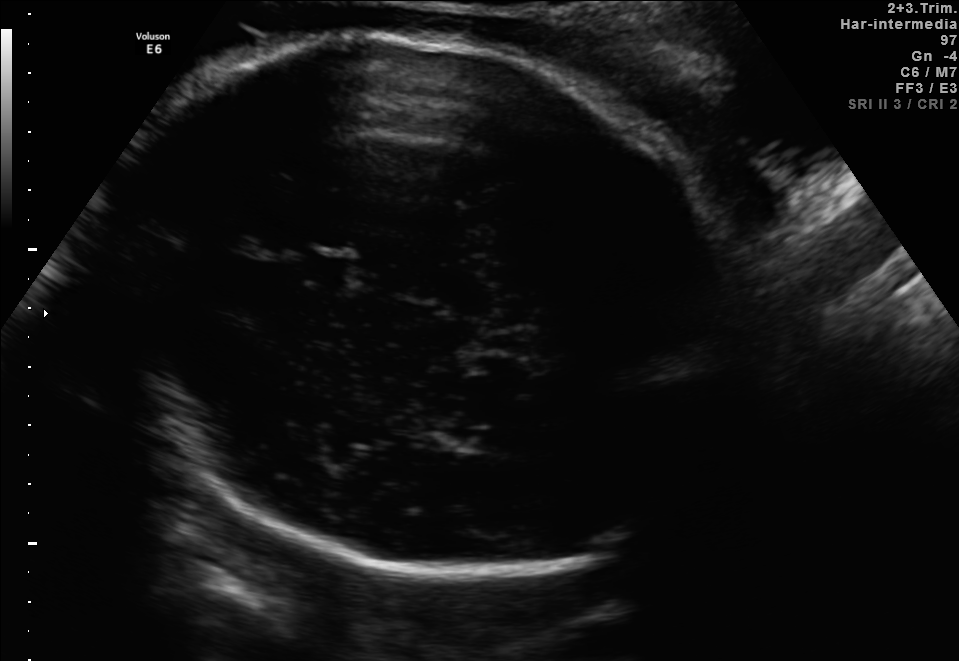
Fetal brain, trans-thalamic plane. Locate the fetal head.

Head: [98,27,751,578]